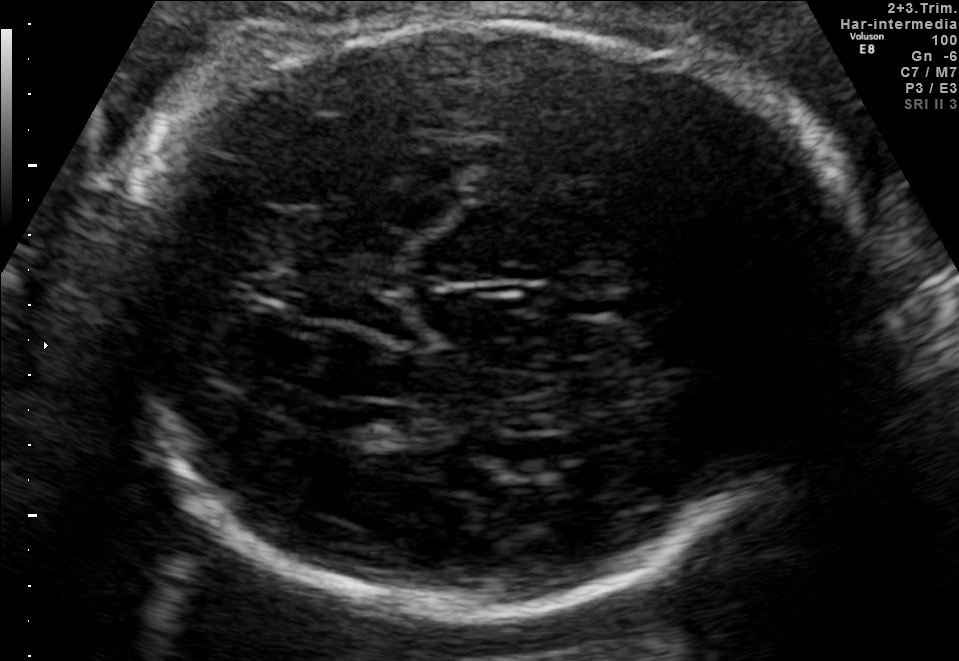
In this fetal brain, trans-thalamic plane, give bounding boxes for the head outline, cavum septum pellucidum (CSP), and lateral ventricle (LV), where visible.

Head: [119,19,866,616]
CSP: [560,293,626,319]
Lateral ventricle: [325,400,417,447]